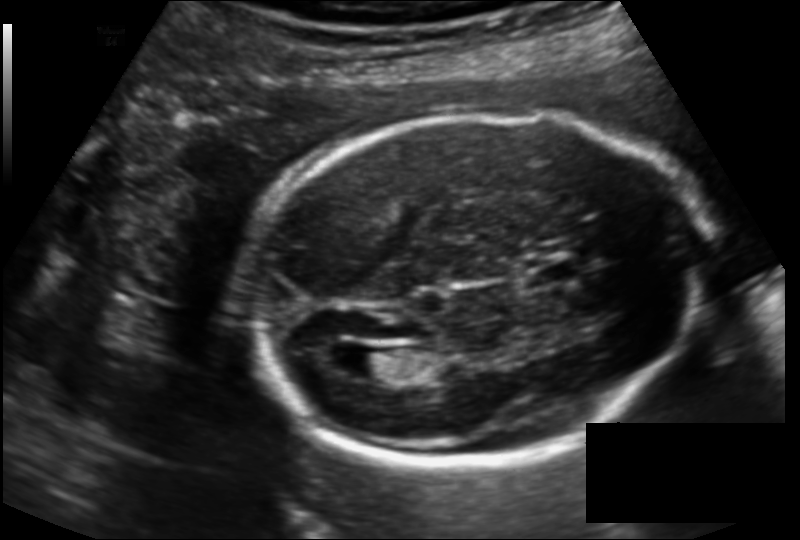
In this fetal head ultrasound, give the bounding box of the fetal head. Image width: 114.4 mm.

[242,110,708,464]